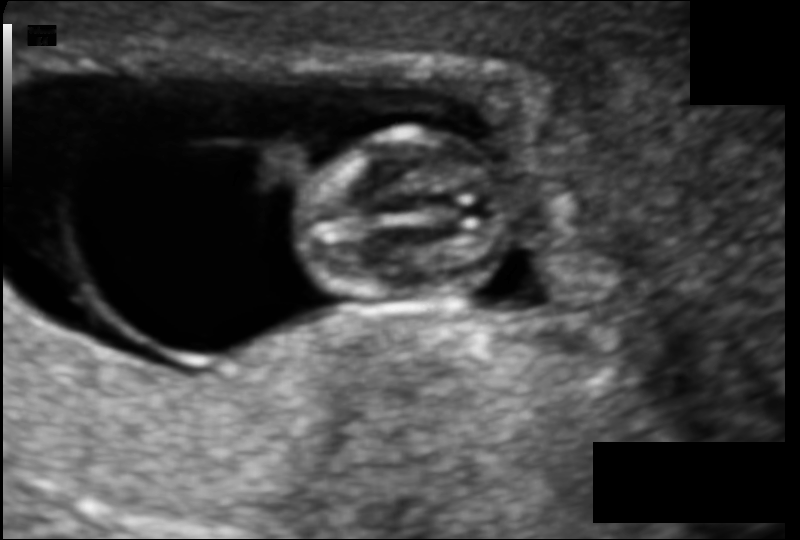
Estimate the fetal head circumference from this 2D ultrasound. Image width: 71.7 mm.

Head circumference: 56.8 mm.